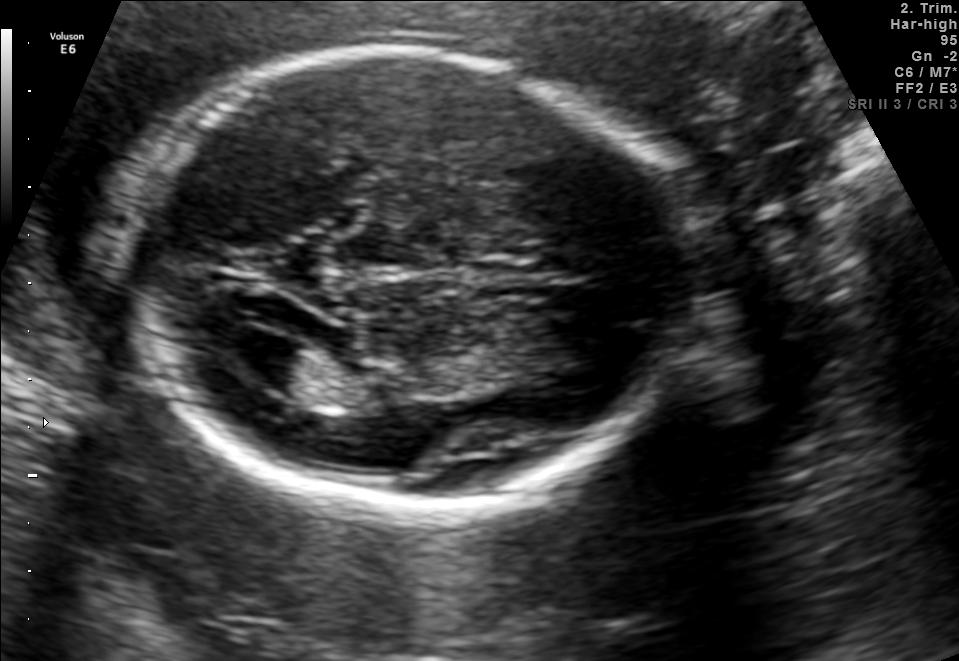
Fetal brain, trans-ventricular plane. Locate the fetal head.

Head: [115,40,704,521]